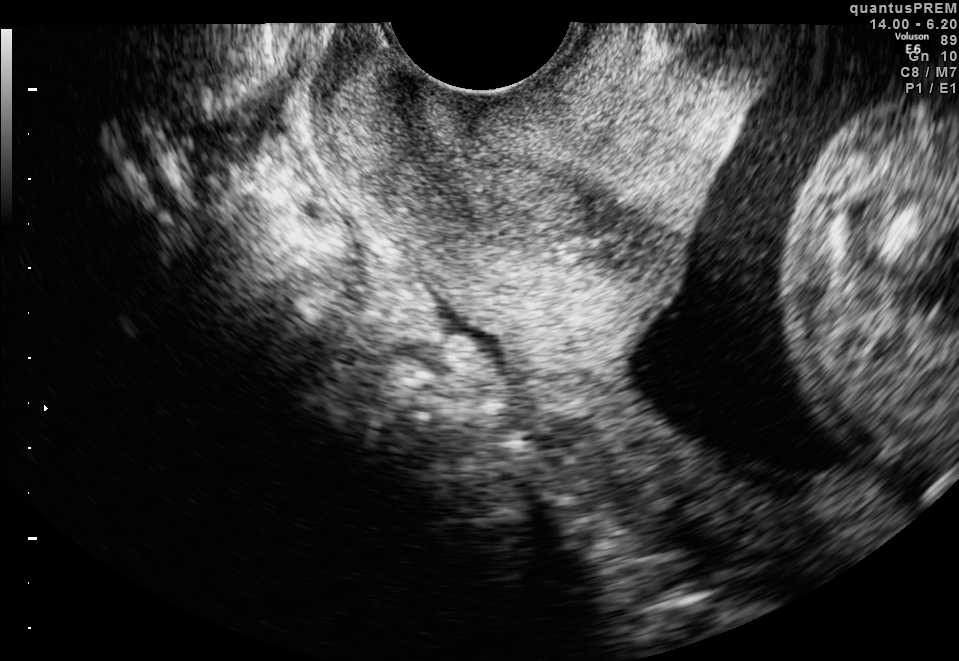
Classify this ultrasound image as one of these — fetal abdomen, fetal brain, fetal femur, fetal thorax, maternal cervix, or other. If it's fetal brain and one of the three standard brain planes (trans-thalamic, trans-cerebellum, trans-ventricular), name which.

Maternal cervix